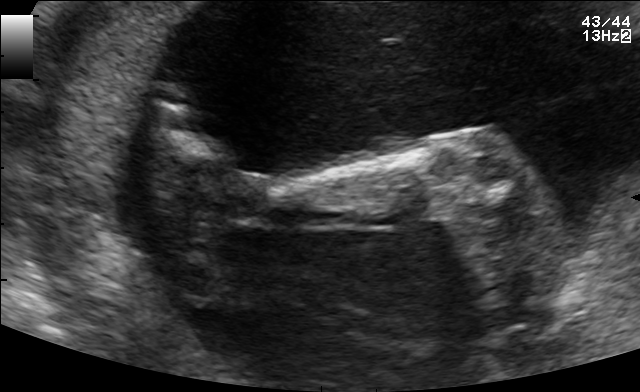
Identify the standard plane in this ultrasound image: fetal abdomen, fetal brain, fetal femur, fetal thorax, maternal cervix, or other. If it's fetal brain and one of the three standard brain planes (trans-thalamic, trans-cerebellum, trans-ventricular), name which.

Other